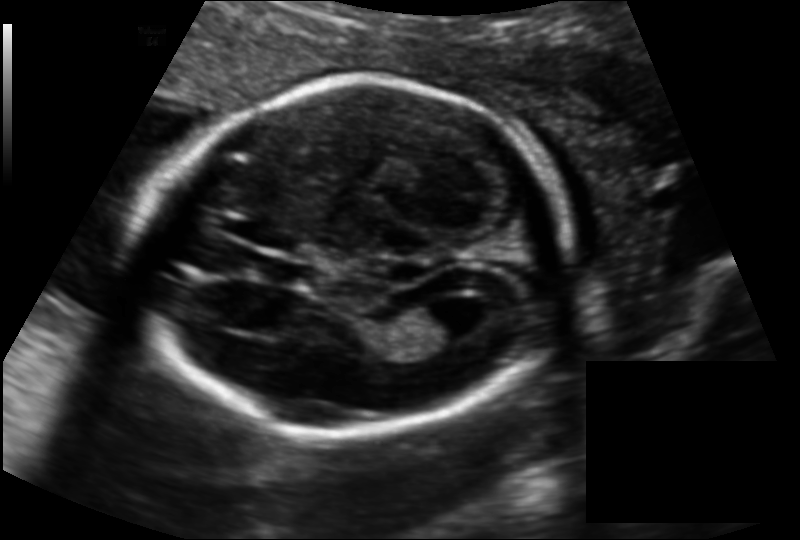
Estimate the fetal head circumference from this 2D ultrasound. Image width: 107.9 mm.

Head circumference: 172.9 mm.